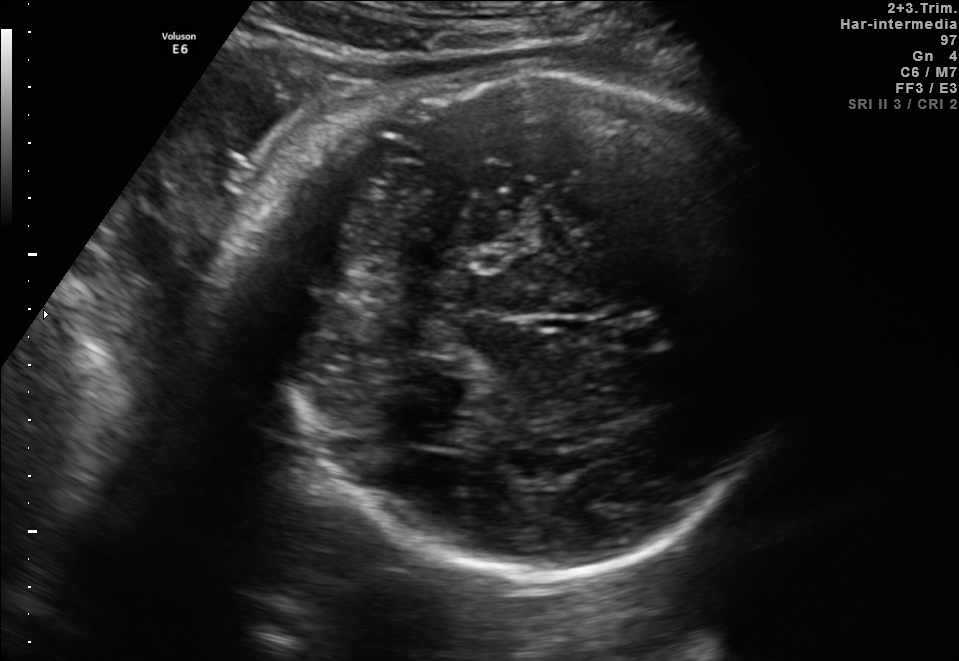
Fetal brain, trans-cerebellum plane. Locate the fetal head.

Head: [270,64,789,579]